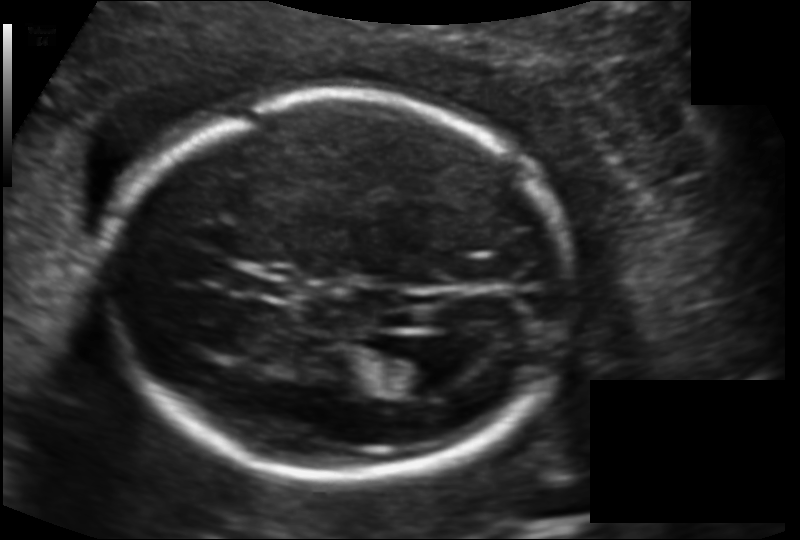
Fetal head ultrasound. Image width: 107.3 mm. Where is the lateral ventricle?

Lateral ventricle bounding box: [382,356,443,395]